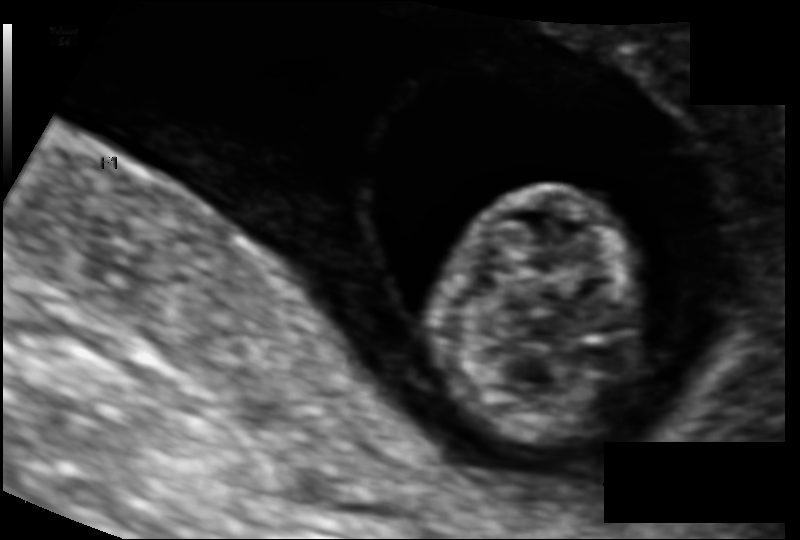
Measure the fetal head circumference shown in this ultrasound image. Image width: 75.4 mm.

Head circumference: 70.0 mm.